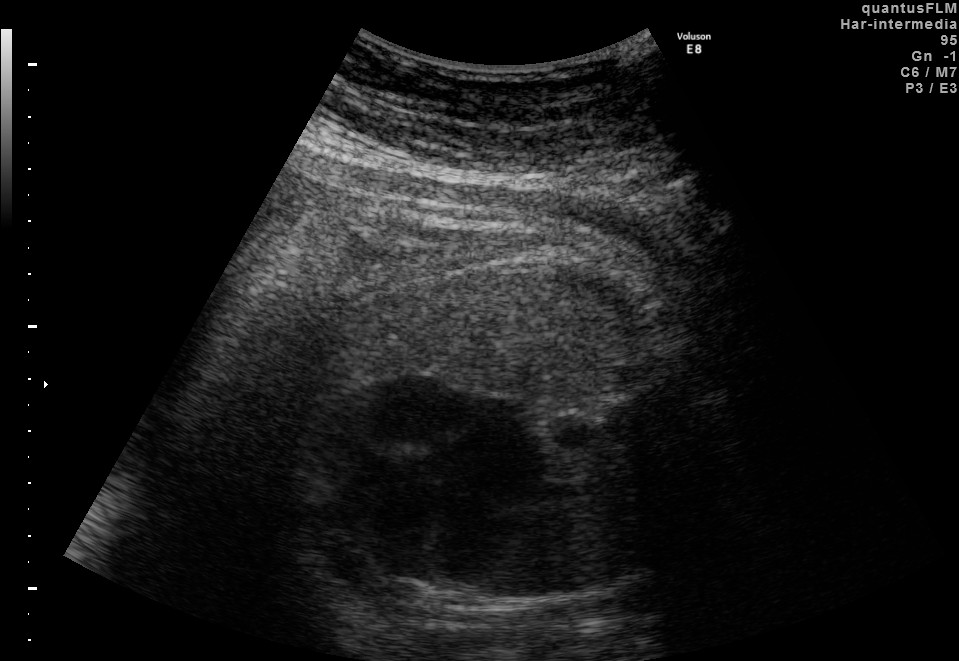
Identify the standard plane in this ultrasound image: fetal abdomen, fetal brain, fetal femur, fetal thorax, maternal cervix, or other. If it's fetal brain and one of the three standard brain planes (trans-thalamic, trans-cerebellum, trans-ventricular), name which.

Fetal thorax